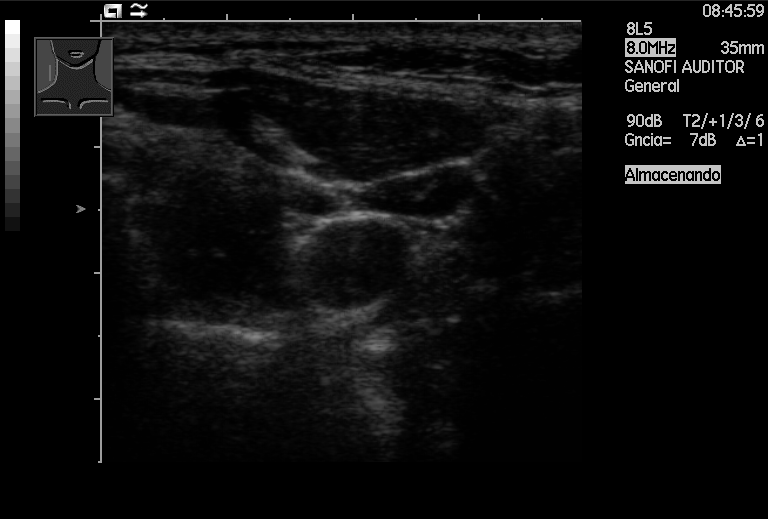
Which standard ultrasound plane is shown: fetal abdomen, fetal brain, fetal femur, fetal thorax, maternal cervix, or other? If it's fetal brain and one of the three standard brain planes (trans-thalamic, trans-cerebellum, trans-ventricular), name which.

Other